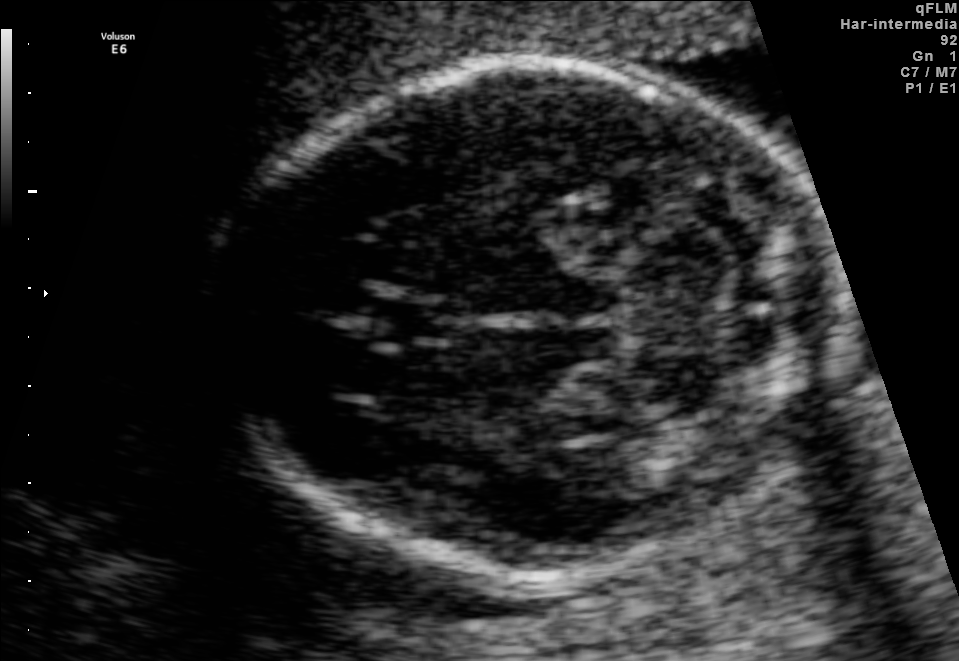
In this fetal brain, trans-cerebellum plane, give the bounding box of the fetal head.

[229,64,838,575]